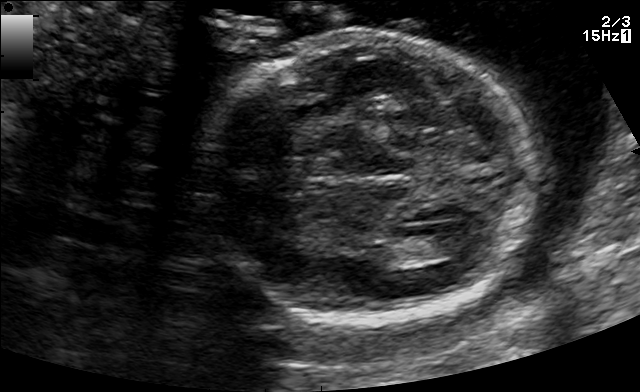
Fetal brain, trans-ventricular plane. Where is the cavum septum pellucidum?

CSP bounding box: [302,171,341,191]